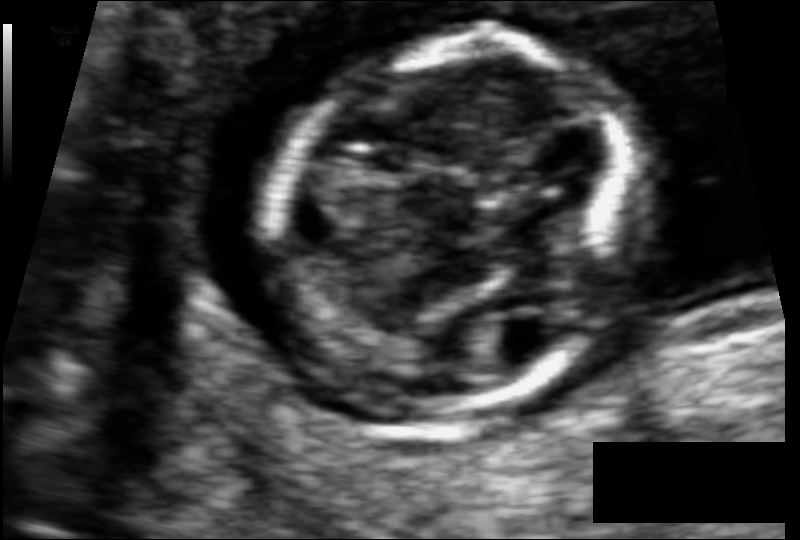
In this fetal head ultrasound, give the bounding box of the fetal head. Image width: 49.9 mm.

[269,33,636,415]